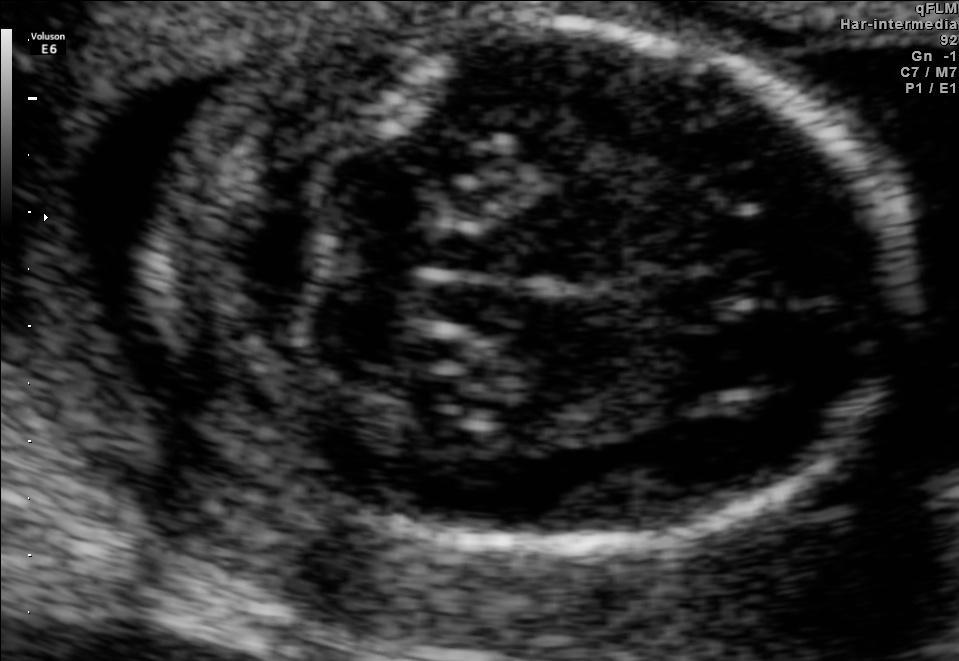
Fetal brain, trans-cerebellum plane. Give [x1,y1,x2,y2] bounding boxes for each visible structure among: fetal head, CSP, LV.

Head: [154,19,907,540]
CSP: [642,272,732,327]